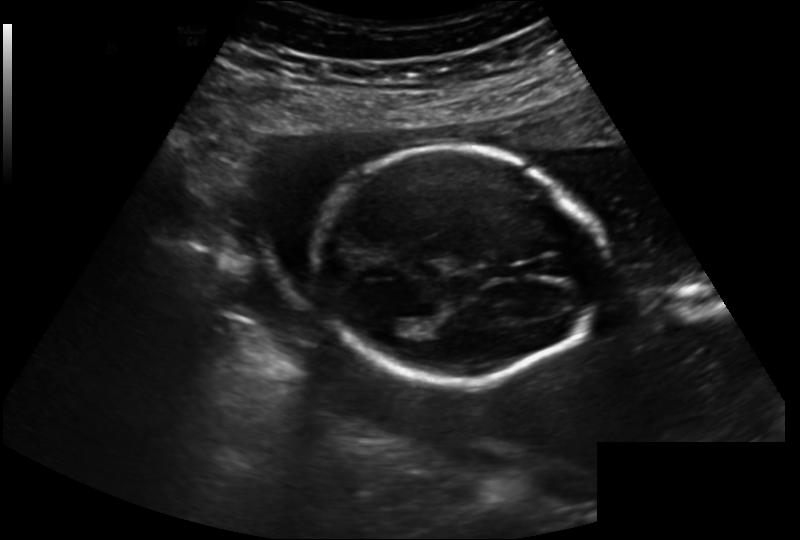
Measure the fetal head circumference shown in this ultrasound image. Image width: 161.6 mm.

Head circumference: 174.1 mm.